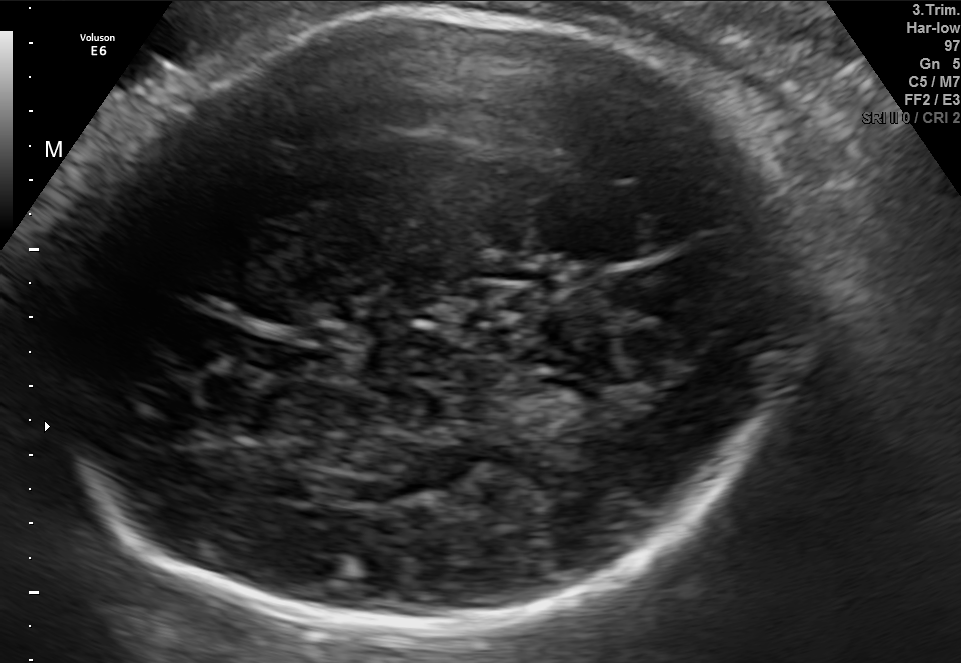
Fetal brain, trans-thalamic plane. Locate the fetal head.

Head: [42,13,789,636]